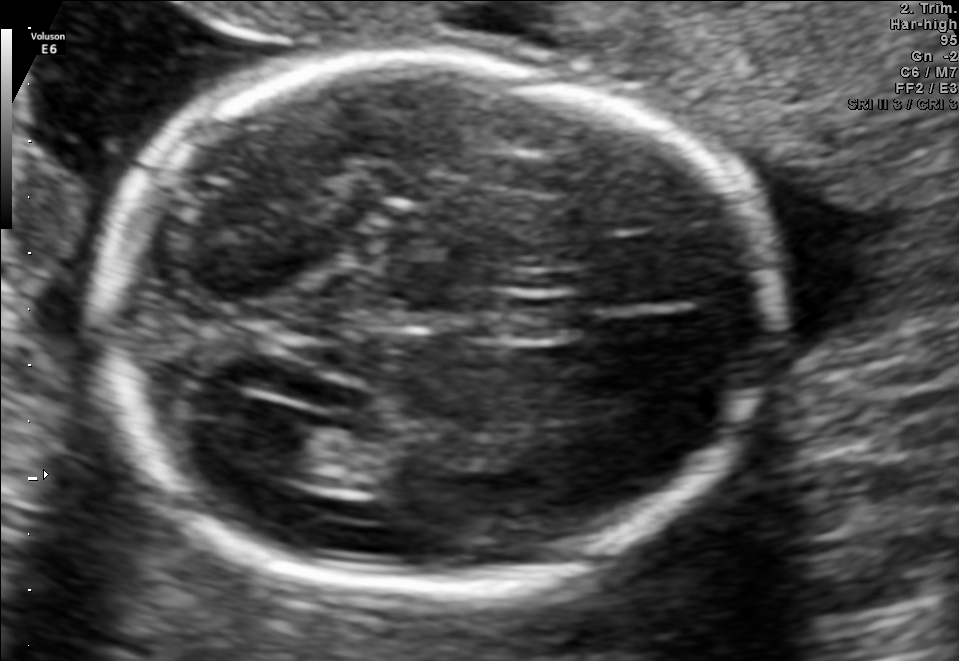
Fetal brain, trans-ventricular plane. Where is the lateral ventricle?

Lateral ventricle bounding box: [207,388,324,482]